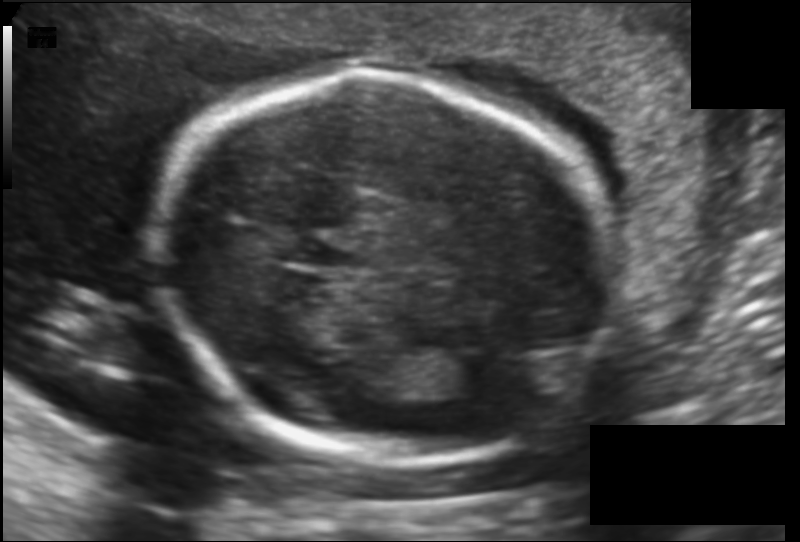
Fetal head ultrasound. Image width: 103.7 mm. Where is the fetal head?

Head bounding box: [165,72,618,463]